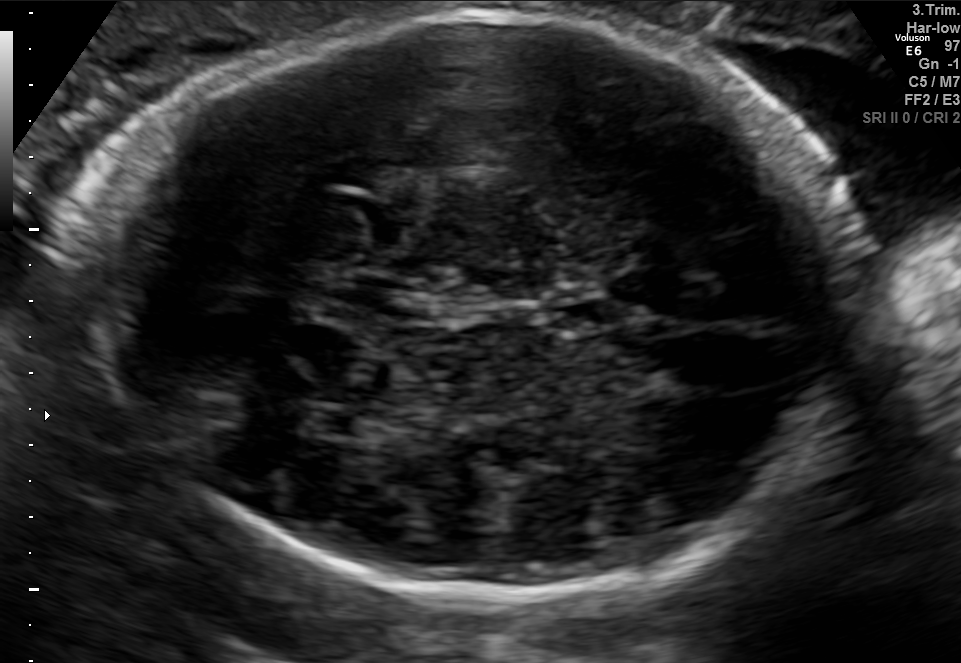
In this fetal brain, trans-thalamic plane, give the bounding box of the fetal head.

[76,14,853,593]